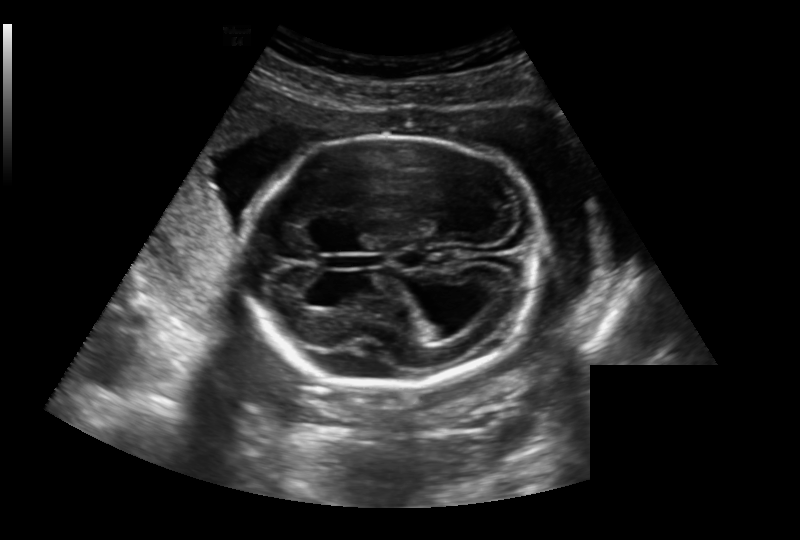
Estimate the fetal head circumference from this 2D ultrasound.

Head circumference: 210.9 mm (image width 188.6 mm).